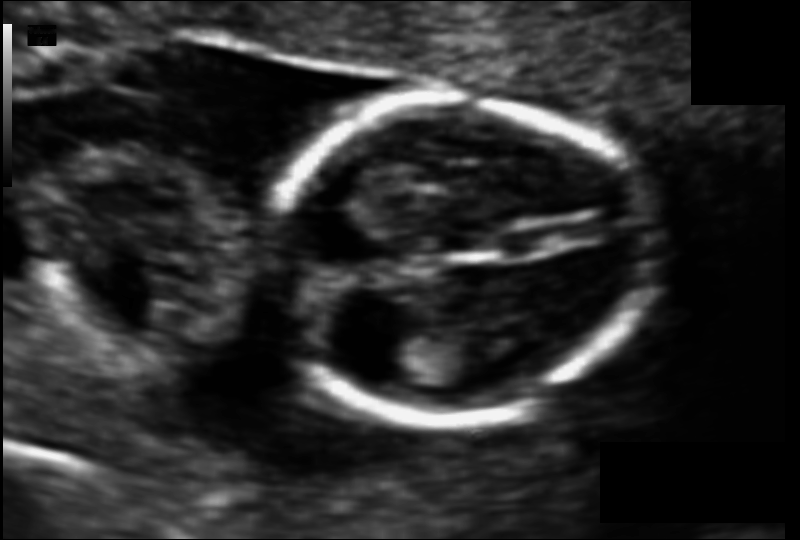
Fetal head ultrasound. Image width: 66.6 mm. Locate the fetal head and, if visible, the cavum septum pellucidum (CSP) and lateral ventricle (LV). Give bounding boxes as [x1,y1,x2,y2].

Head: [262,100,655,419]
CSP: [497,224,560,263]
Lateral ventricle: [367,330,432,380]